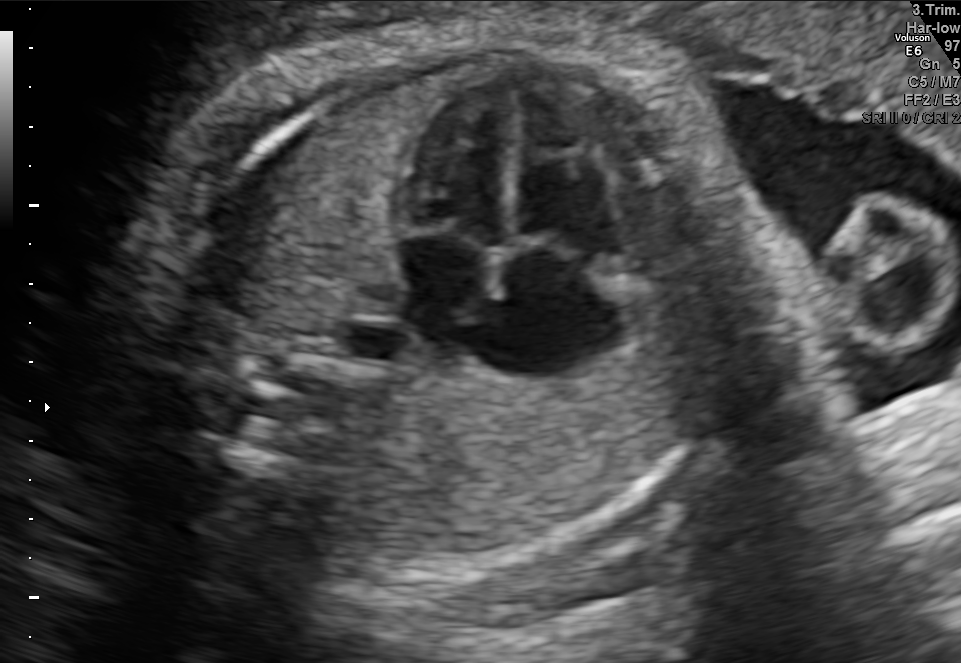
Which standard ultrasound plane is shown: fetal abdomen, fetal brain, fetal femur, fetal thorax, maternal cervix, or other? If it's fetal brain and one of the three standard brain planes (trans-thalamic, trans-cerebellum, trans-ventricular), name which.

Fetal thorax